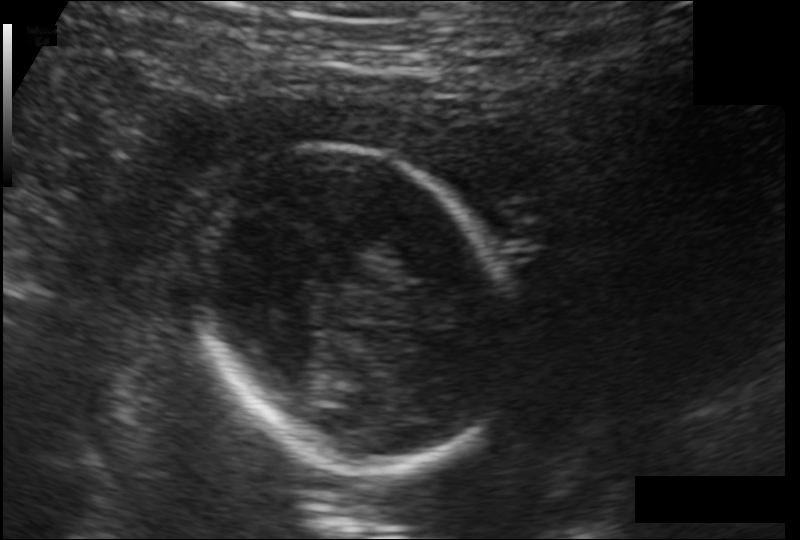
Fetal head ultrasound. Image width: 116.5 mm. Locate the fetal head.

Head: [189,147,526,465]